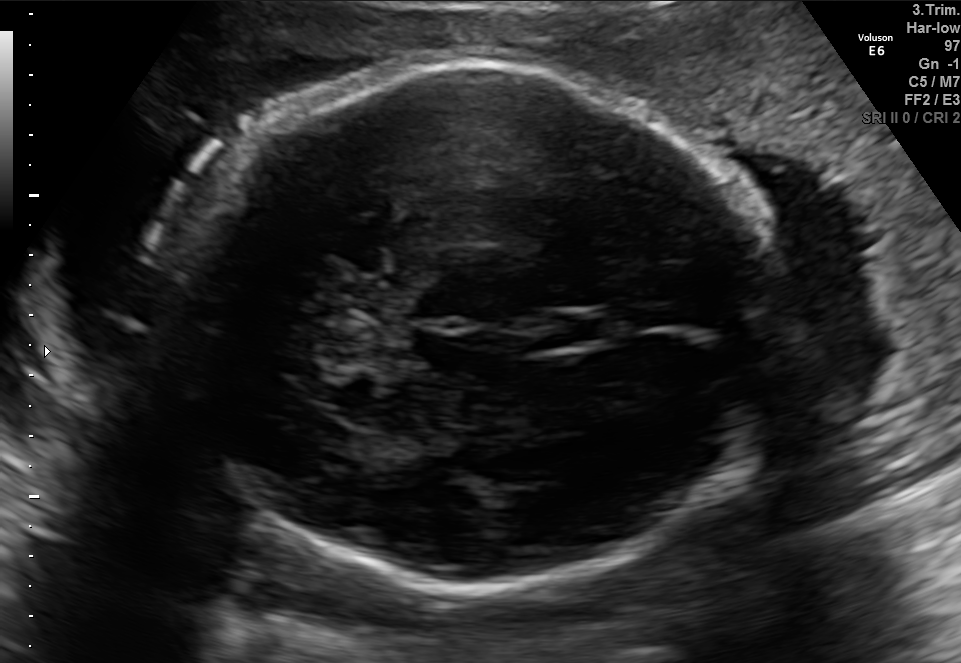
In this fetal brain, trans-thalamic plane, give the bounding box of the fetal head.

[162,66,777,587]